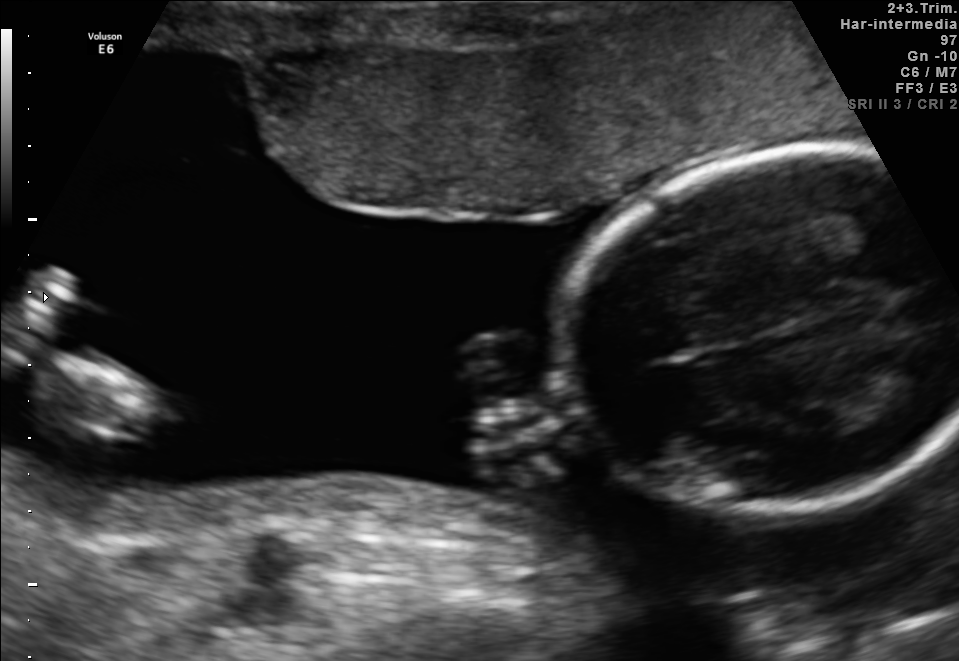
Identify the standard plane in this ultrasound image: fetal abdomen, fetal brain, fetal femur, fetal thorax, maternal cervix, or other. If it's fetal brain and one of the three standard brain planes (trans-thalamic, trans-cerebellum, trans-ventricular), name which.

Fetal brain